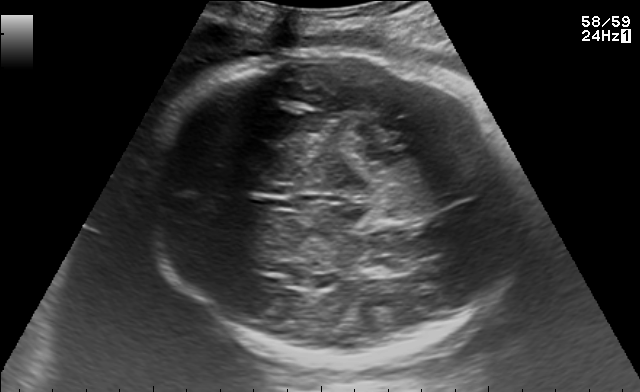
Fetal brain, trans-thalamic plane. Locate the fetal head.

Head: [141,45,524,361]